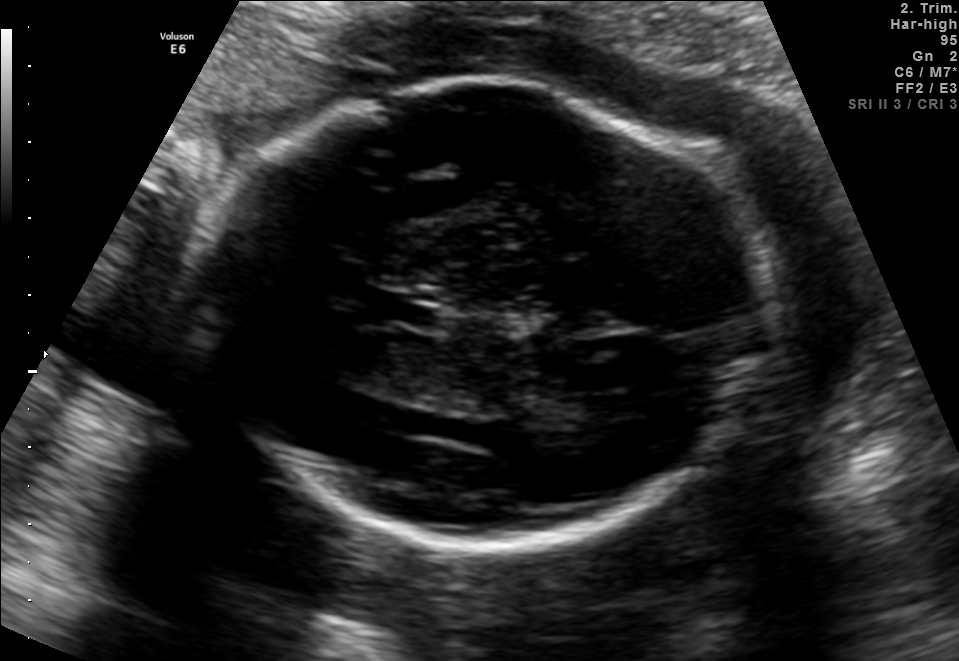
In this fetal brain, trans-thalamic plane, give the bounding box of the cavum septum pellucidum.

[370,289,441,328]